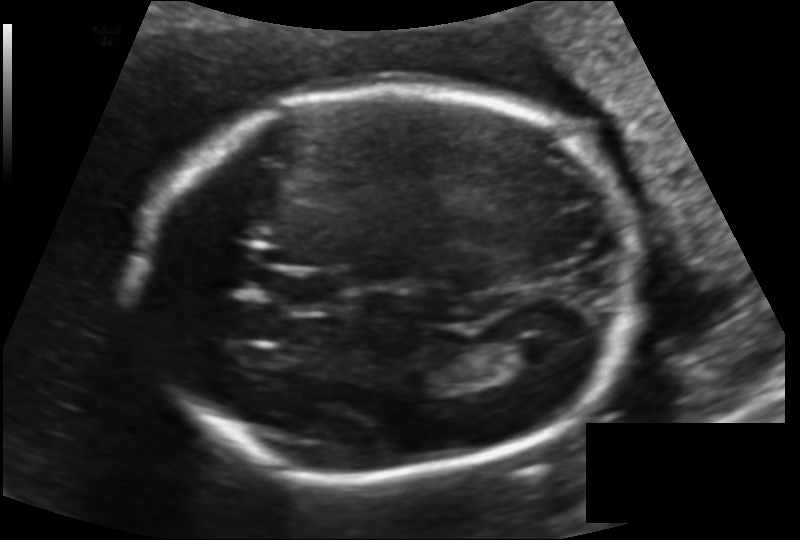
What is the fetal head circumference? Image width is 115.0 mm.

209.1 mm